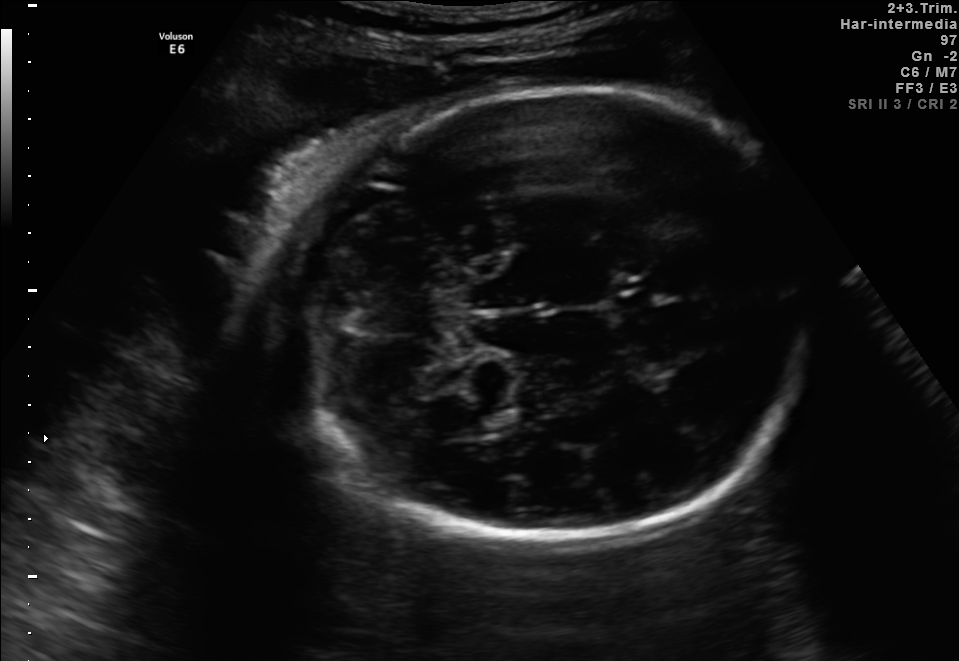
In this fetal brain, trans-thalamic plane, give the bounding box of the fetal head.

[288,91,815,544]